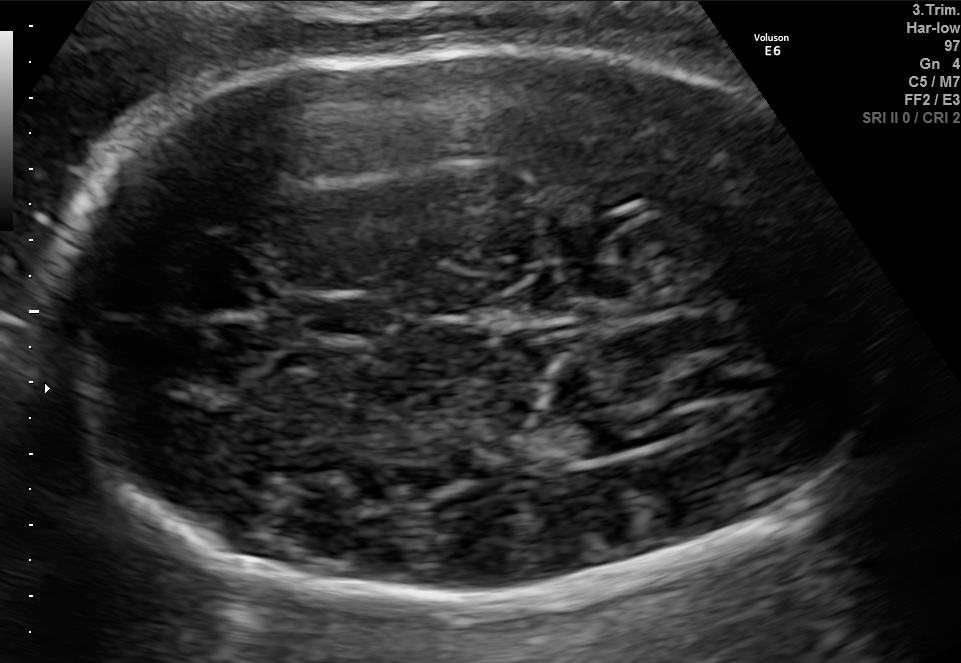
Fetal brain, trans-thalamic plane. Where is the cavum septum pellucidum?

CSP bounding box: [296,299,389,335]